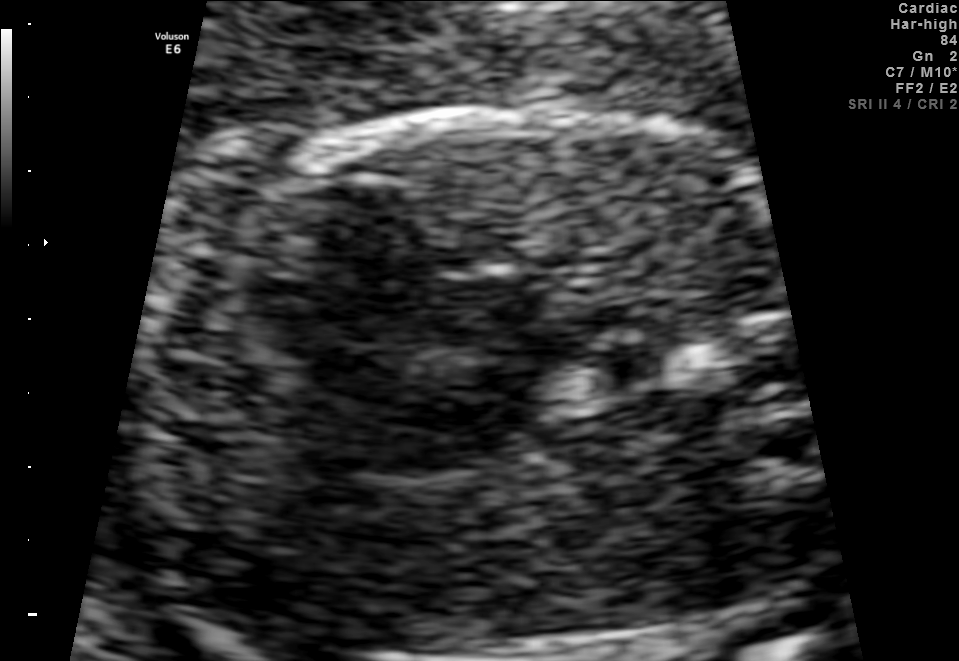
Which standard ultrasound plane is shown: fetal abdomen, fetal brain, fetal femur, fetal thorax, maternal cervix, or other? If it's fetal brain and one of the three standard brain planes (trans-thalamic, trans-cerebellum, trans-ventricular), name which.

Fetal thorax